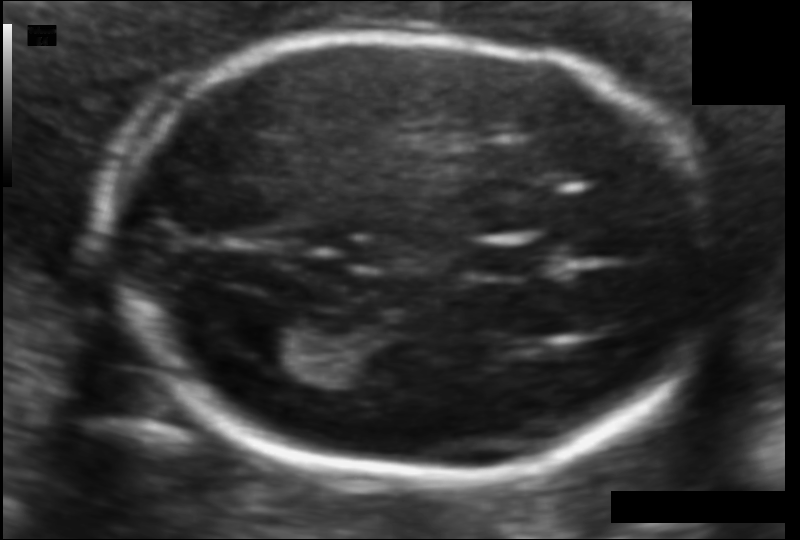
Fetal head ultrasound. Image width: 75.5 mm. Locate the lateral ventricle.

Lateral ventricle: [235,304,334,382]